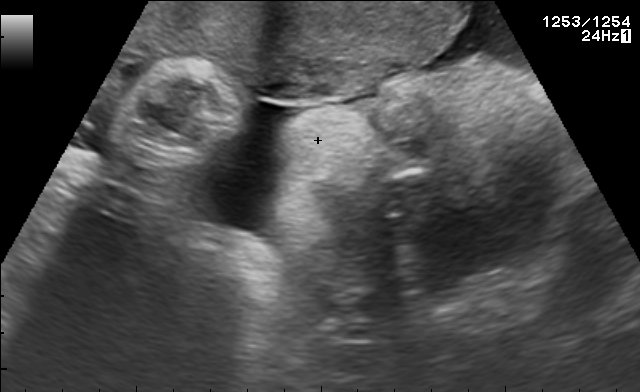
Identify the standard plane in this ultrasound image: fetal abdomen, fetal brain, fetal femur, fetal thorax, maternal cervix, or other. If it's fetal brain and one of the three standard brain planes (trans-thalamic, trans-cerebellum, trans-ventricular), name which.

Other